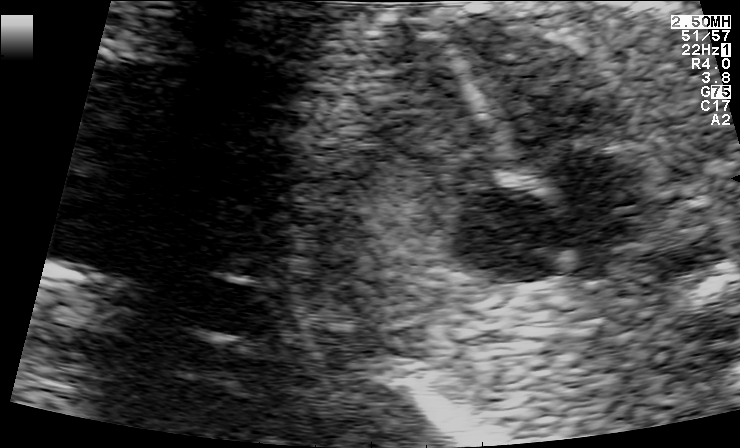
Classify this ultrasound image as one of these — fetal abdomen, fetal brain, fetal femur, fetal thorax, maternal cervix, or other. If it's fetal brain and one of the three standard brain planes (trans-thalamic, trans-cerebellum, trans-ventricular), name which.

Fetal thorax